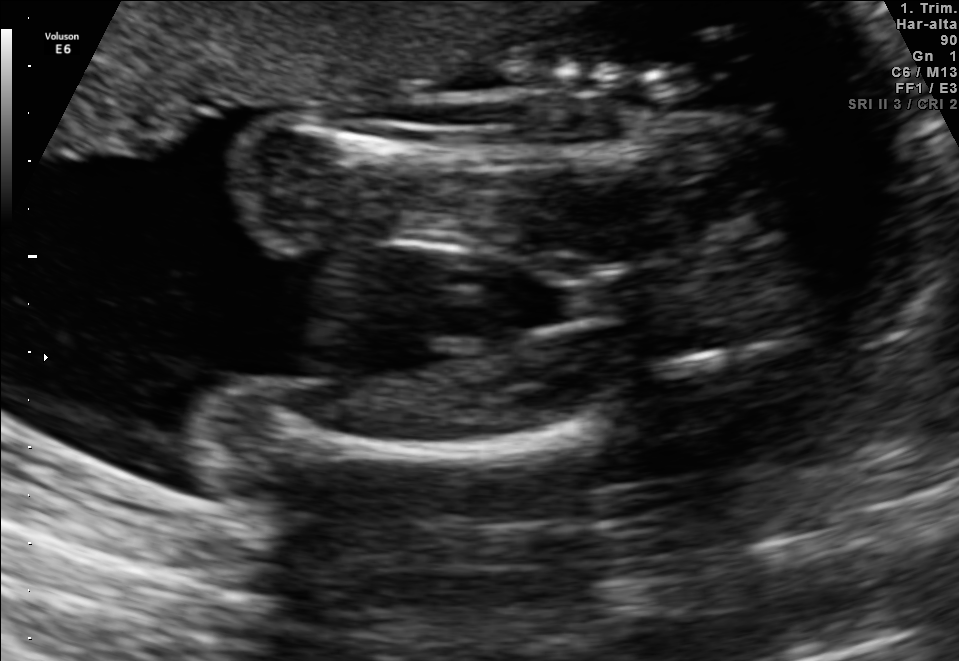
This is a 2D ultrasound frame. Does it show fetal abdomen, fetal brain, fetal femur, fetal thorax, maternal cervix, or other? If it's fetal brain and one of the three standard brain planes (trans-thalamic, trans-cerebellum, trans-ventricular), name which.

Fetal femur